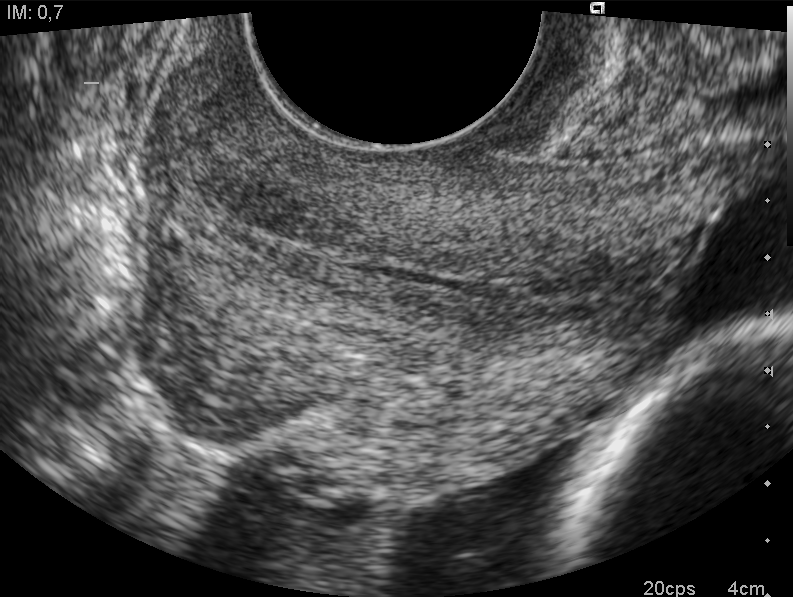
Identify the standard plane in this ultrasound image: fetal abdomen, fetal brain, fetal femur, fetal thorax, maternal cervix, or other. If it's fetal brain and one of the three standard brain planes (trans-thalamic, trans-cerebellum, trans-ventricular), name which.

Maternal cervix